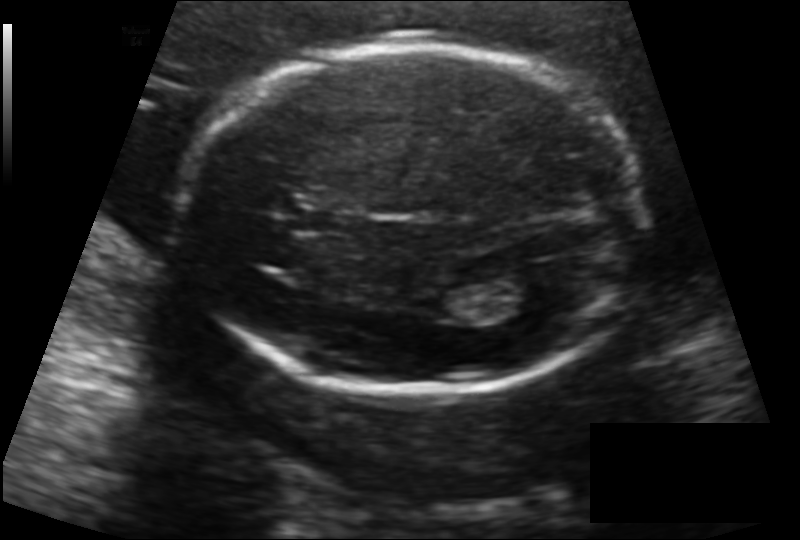
Fetal head ultrasound. Image width: 113.3 mm. Locate the cavum septum pellucidum.

CSP: [291,204,358,238]